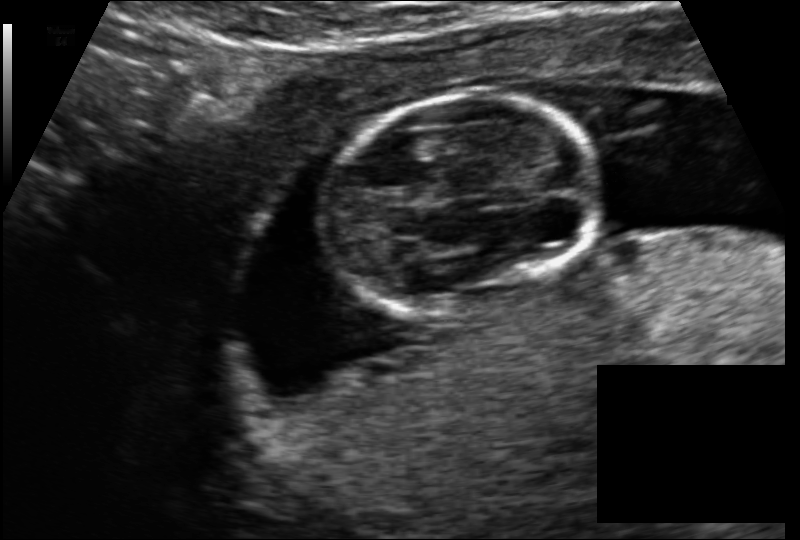
Fetal head ultrasound. Image width: 91.1 mm. Locate the fetal head and, if visible, the cavum septum pellucidum (CSP) and lateral ventricle (LV). Give bounding boxes as [x1,y1,x2,y2].

Head: [324,95,596,313]